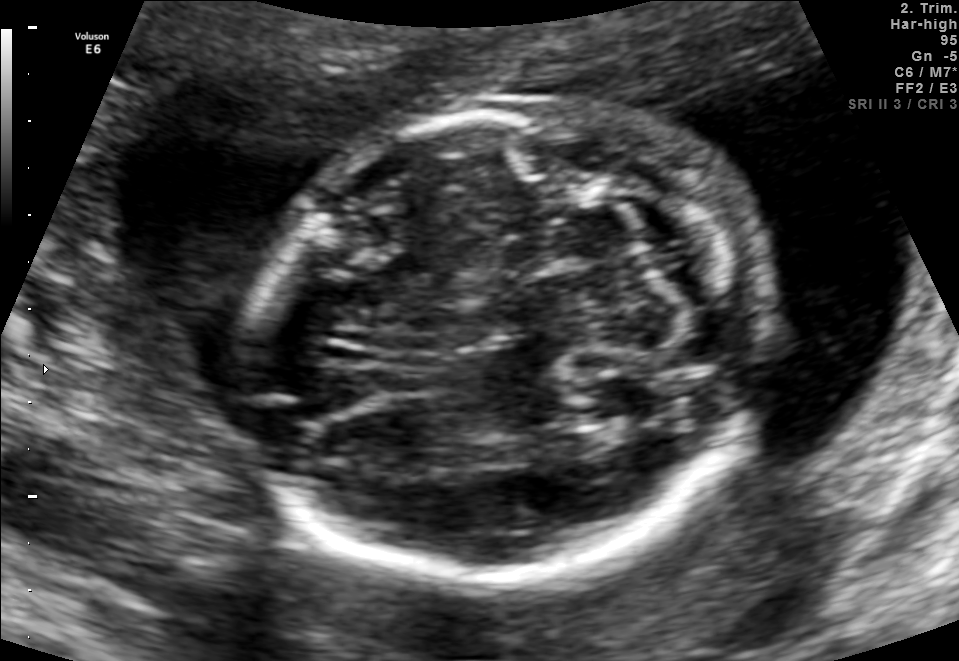
Fetal brain, trans-cerebellum plane. Where is the fetal head?

Head bounding box: [262,96,765,587]